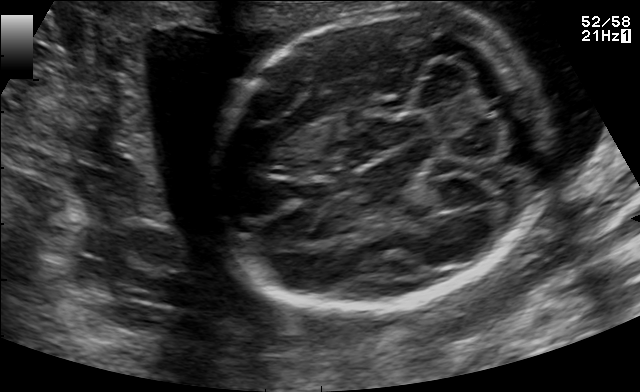
Fetal brain, trans-cerebellum plane. Locate the cavum septum pellucidum.

CSP: [291,175,340,211]